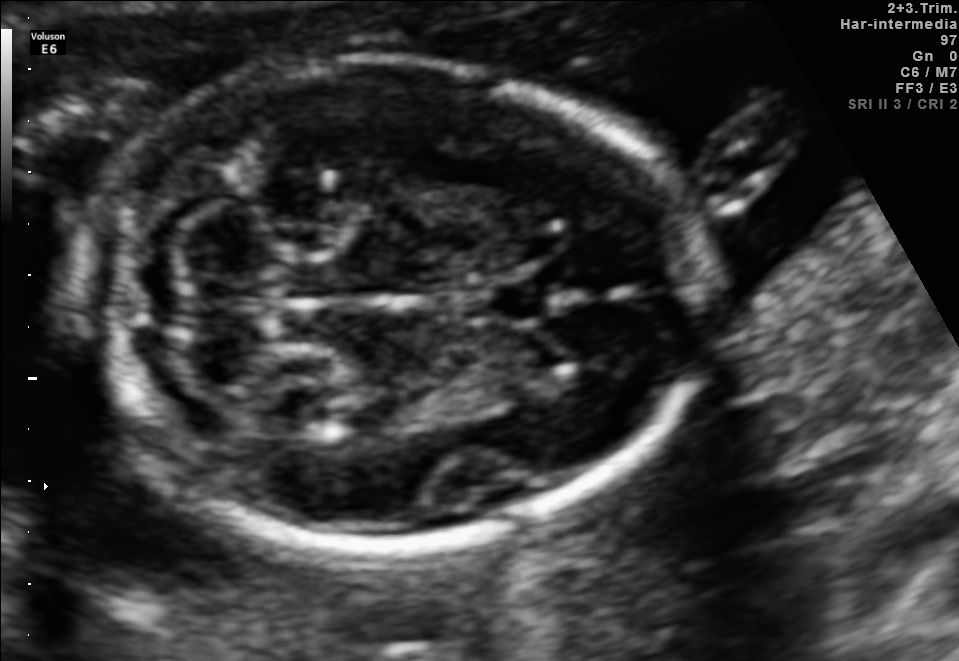
In this fetal brain, trans-cerebellum plane, give bounding boxes for the head outline, cavum septum pellucidum (CSP), and lateral ventricle (LV), where visible.

Head: [82,60,701,545]
CSP: [477,276,554,325]